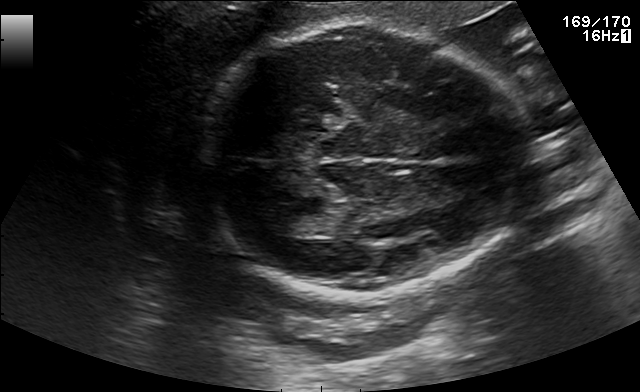
Fetal brain, trans-thalamic plane. Locate the fetal head and, if visible, the cavum septum pellucidum (CSP) and lateral ventricle (LV). Give bounding boxes as [x1,y1,x2,y2].

Head: [196,23,530,297]